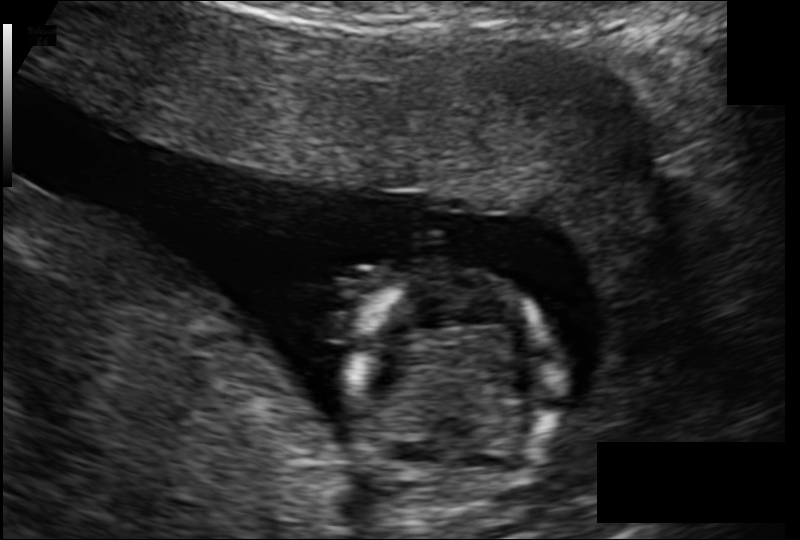
Fetal head ultrasound. Image width: 98.6 mm. Locate the fetal head and, if visible, the cavum septum pellucidum (CSP) and lateral ventricle (LV). Give bounding boxes as [x1,y1,x2,y2].

Head: [344,270,560,511]